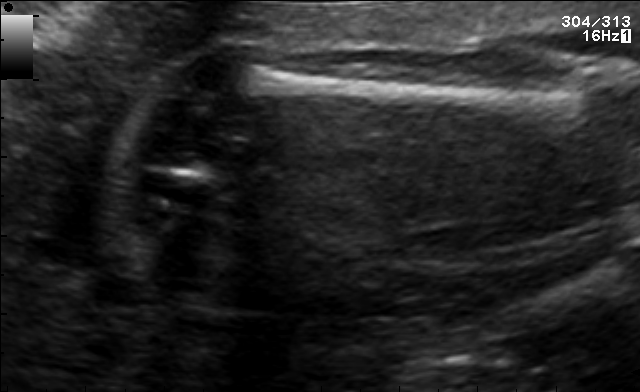
Which standard ultrasound plane is shown: fetal abdomen, fetal brain, fetal femur, fetal thorax, maternal cervix, or other? If it's fetal brain and one of the three standard brain planes (trans-thalamic, trans-cerebellum, trans-ventricular), name which.

Fetal femur